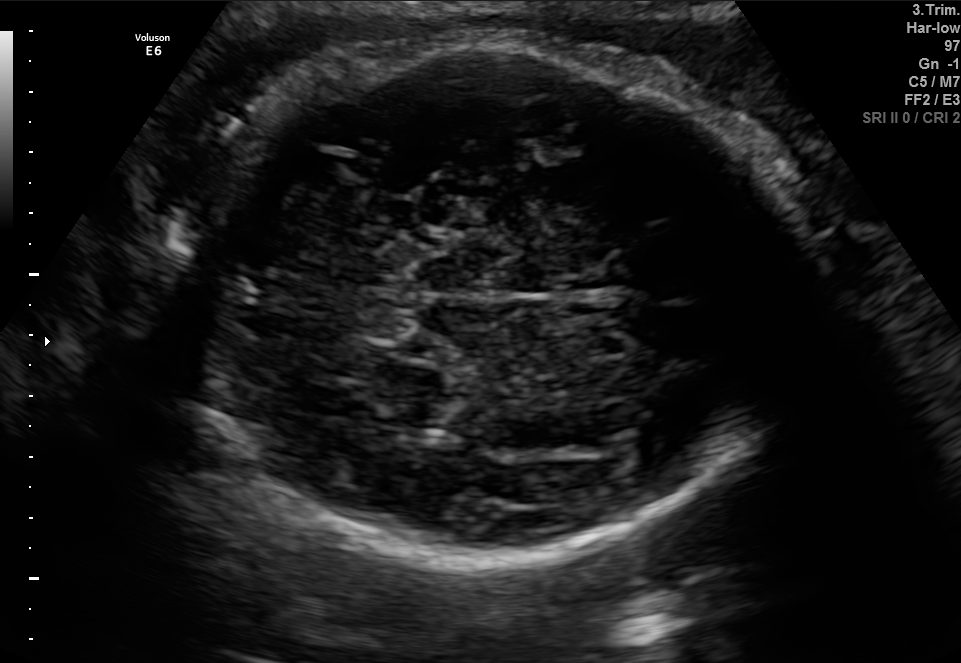
Classify this ultrasound image as one of these — fetal abdomen, fetal brain, fetal femur, fetal thorax, maternal cervix, or other. If it's fetal brain and one of the three standard brain planes (trans-thalamic, trans-cerebellum, trans-ventricular), name which.

Fetal brain (trans-cerebellum plane)